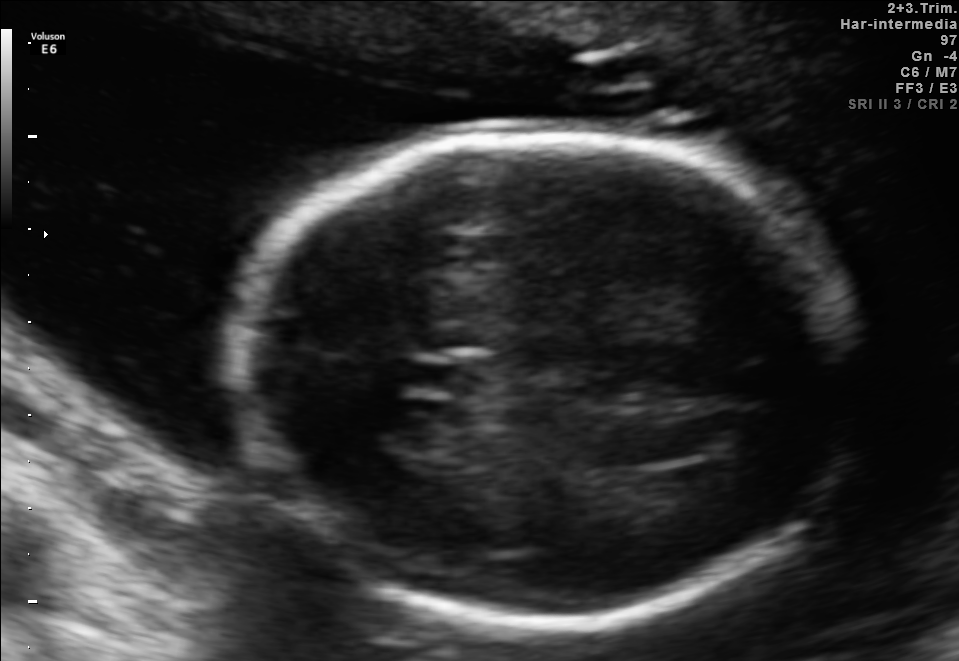
Fetal brain, trans-thalamic plane. Where is the fetal head?

Head bounding box: [239,135,850,620]